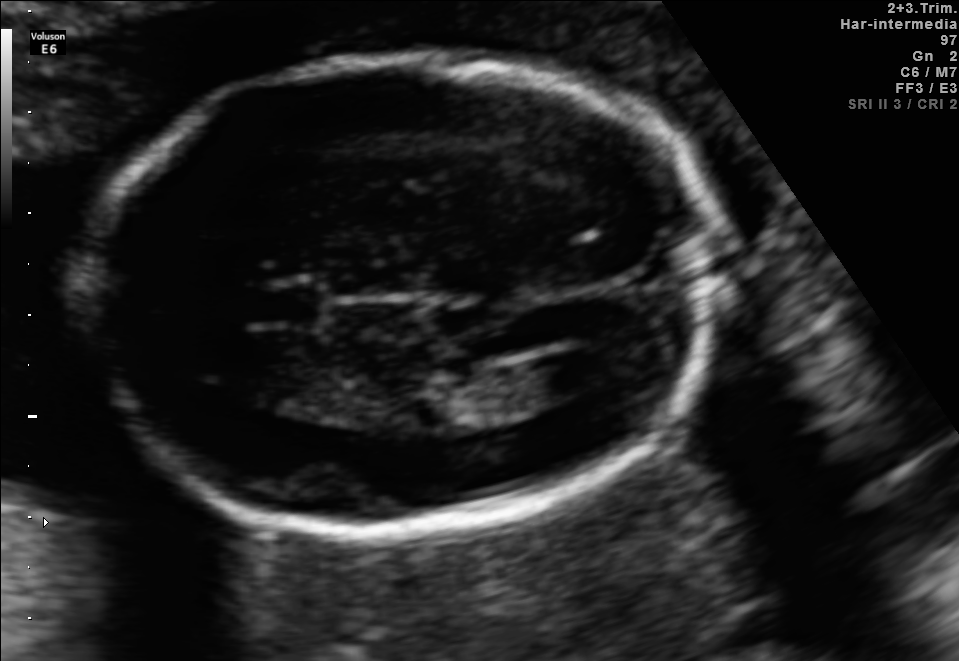
In this fetal brain, trans-ventricular plane, give the bounding box of the lateral ventricle.

[534,341,619,402]